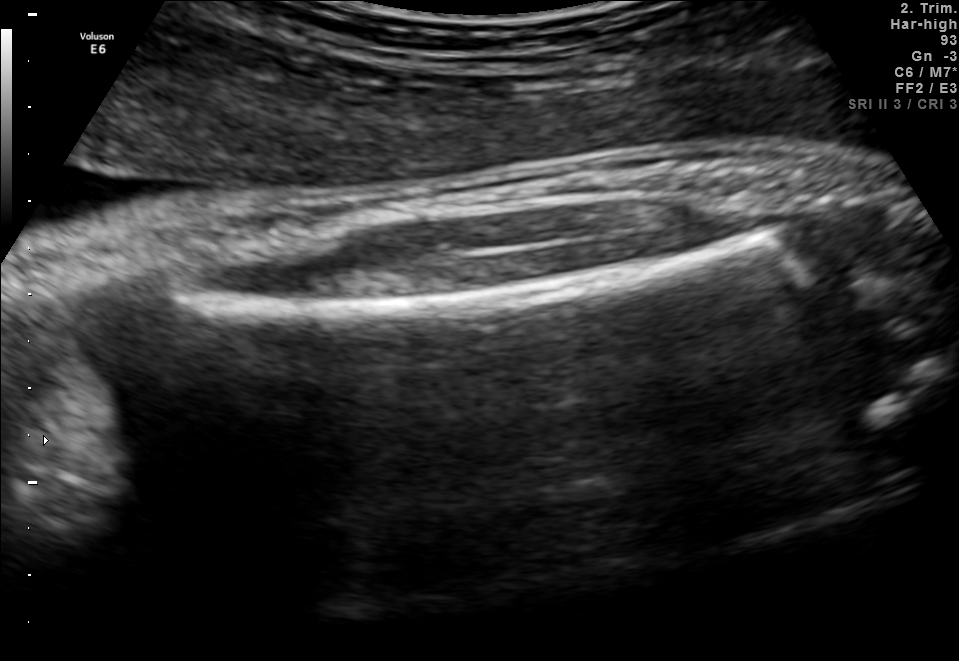
Identify the standard plane in this ultrasound image: fetal abdomen, fetal brain, fetal femur, fetal thorax, maternal cervix, or other. If it's fetal brain and one of the three standard brain planes (trans-thalamic, trans-cerebellum, trans-ventricular), name which.

Fetal femur